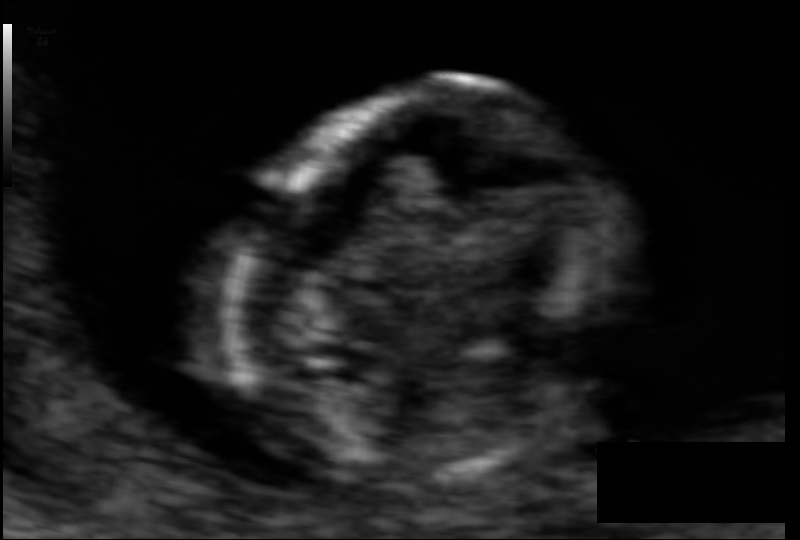
Fetal head ultrasound. Image width: 44.4 mm. Locate the fetal head and, if visible, the cavum septum pellucidum (CSP) and lateral ventricle (LV). Give bounding boxes as [x1,y1,x2,y2].

Head: [233,80,606,488]